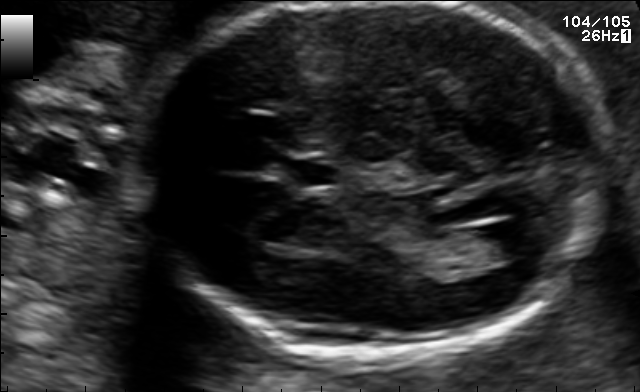
In this fetal brain, trans-ventricular plane, give bounding boxes for the head outline, cavum septum pellucidum (CSP), and lateral ventricle (LV), where visible.

Head: [119,3,619,365]
CSP: [283,156,339,192]
Lateral ventricle: [478,207,556,265]